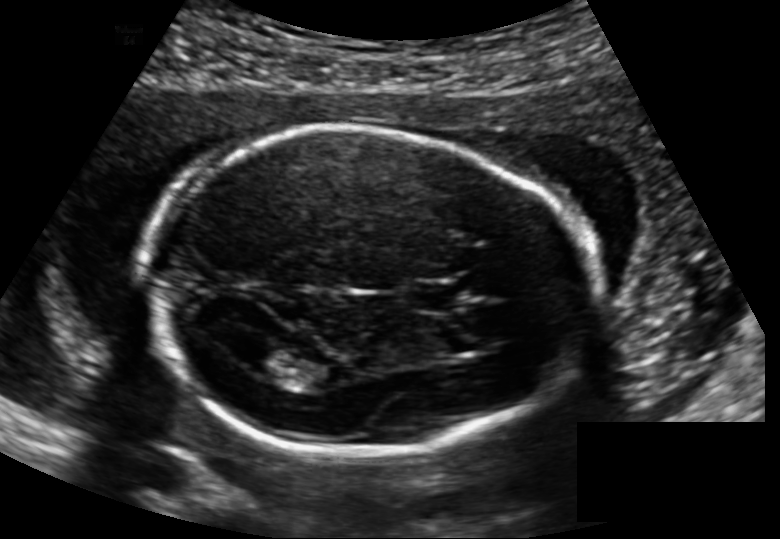
From this fetal ultrasound, estimate the head circumference (image width 115.4 mm).

Head circumference: 185.6 mm.